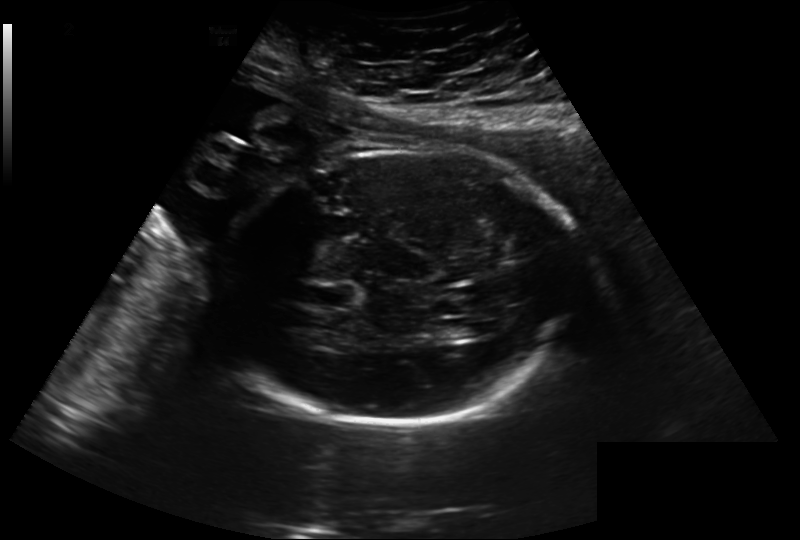
In this fetal head ultrasound, give the bounding box of the lateral ventricle. Image width: 208.3 mm.

[437,317,476,340]